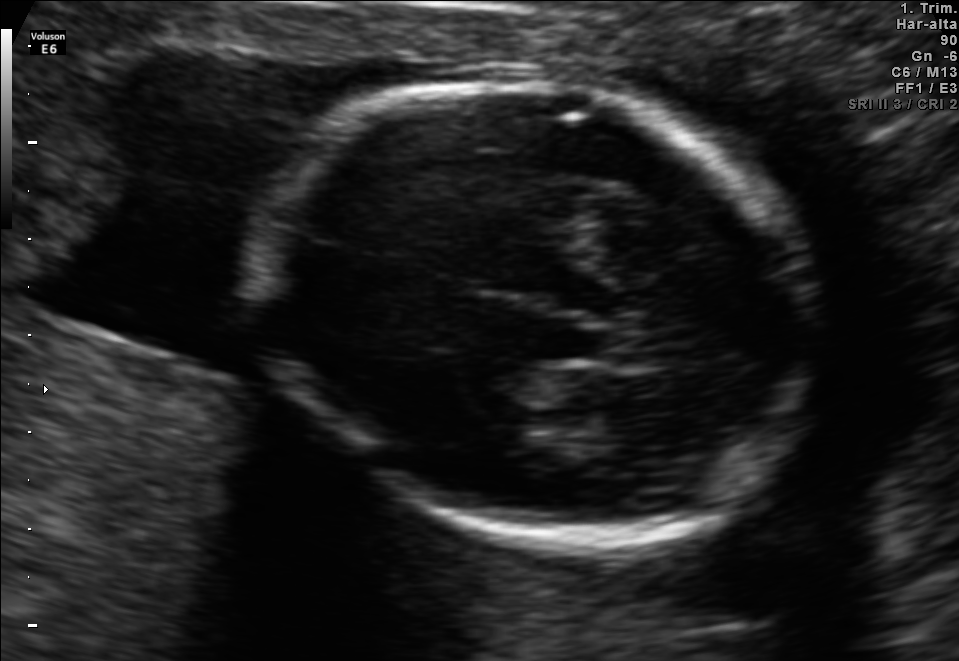
Which standard ultrasound plane is shown: fetal abdomen, fetal brain, fetal femur, fetal thorax, maternal cervix, or other? If it's fetal brain and one of the three standard brain planes (trans-thalamic, trans-cerebellum, trans-ventricular), name which.

Fetal brain (trans-thalamic plane)